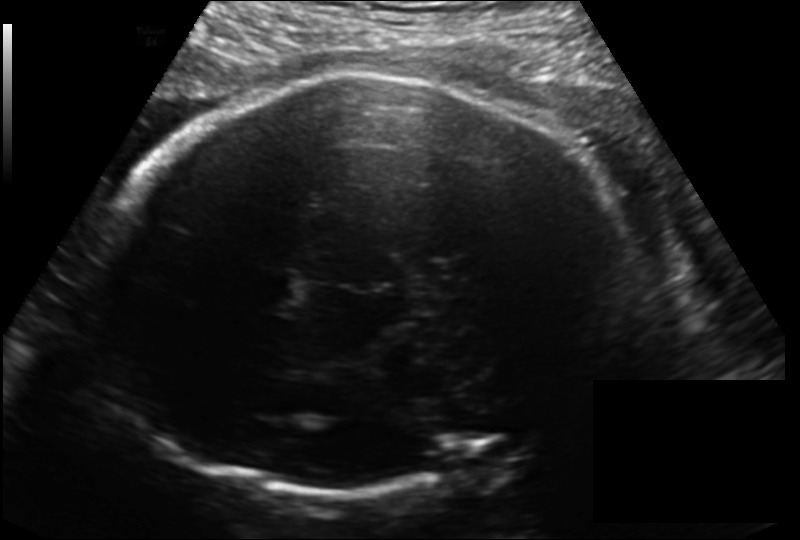
Estimate the fetal head circumference from this 2D ultrasound.

Head circumference: 300.4 mm (image width 158.6 mm).